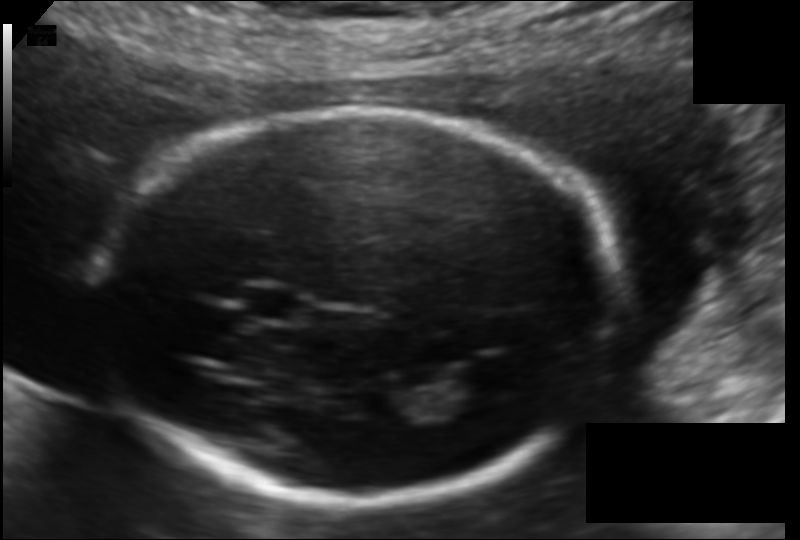
Fetal head ultrasound. Image width: 96.1 mm. Where is the lateral ventricle?

Lateral ventricle bounding box: [448,353,517,404]